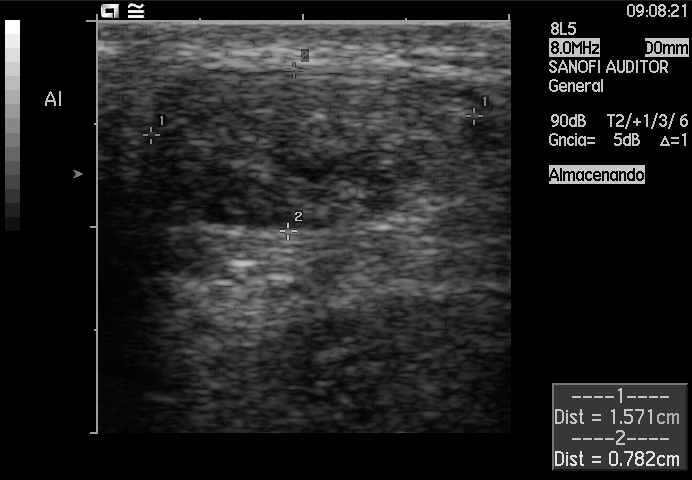
This is a 2D ultrasound frame. Does it show fetal abdomen, fetal brain, fetal femur, fetal thorax, maternal cervix, or other? If it's fetal brain and one of the three standard brain planes (trans-thalamic, trans-cerebellum, trans-ventricular), name which.

Other